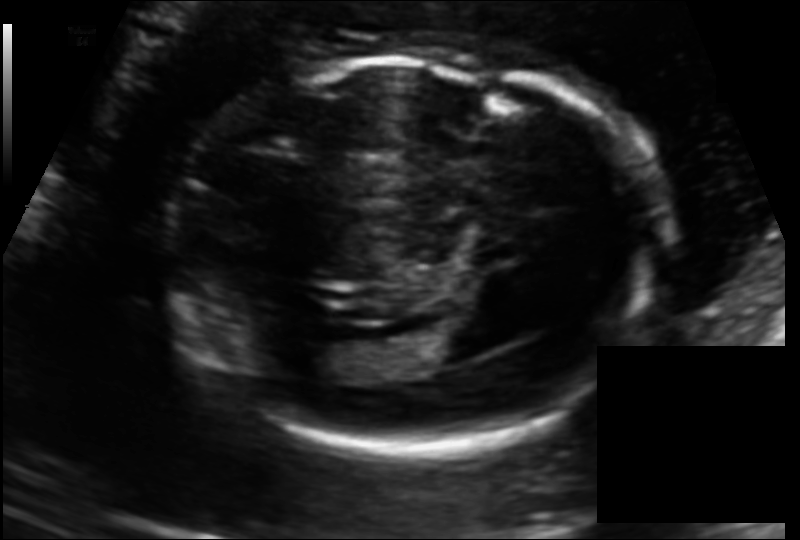
Estimate the fetal head circumference from this 2D ultrasound.

Head circumference: 176.8 mm (image width 100.0 mm).